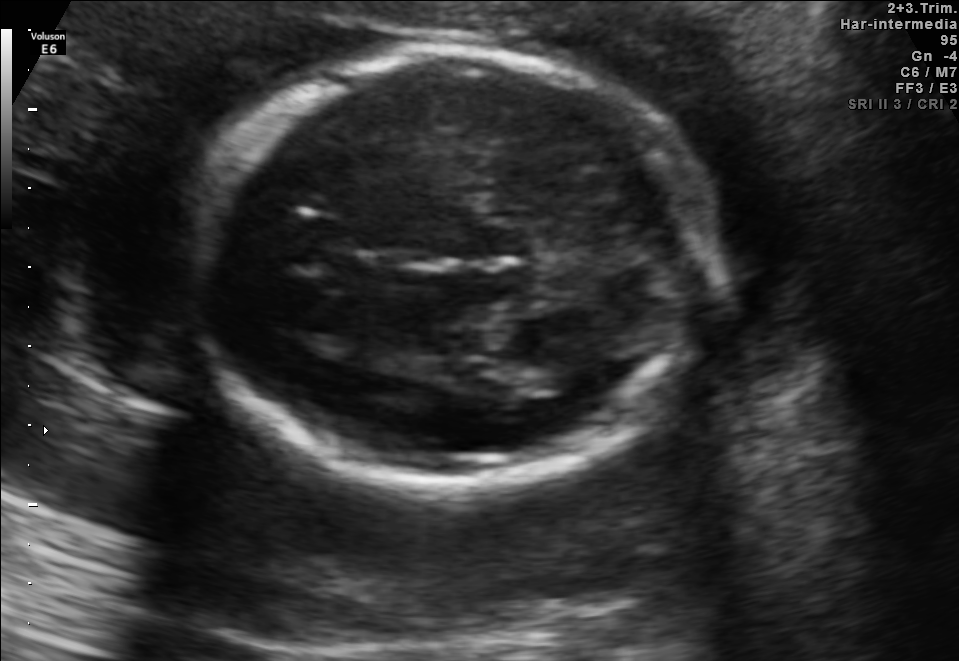
Fetal brain, trans-thalamic plane. Locate the fetal head and, if visible, the cavum septum pellucidum (CSP) and lateral ventricle (LV). Give bounding boxes as [x1,y1,x2,y2].

Head: [194,46,709,485]